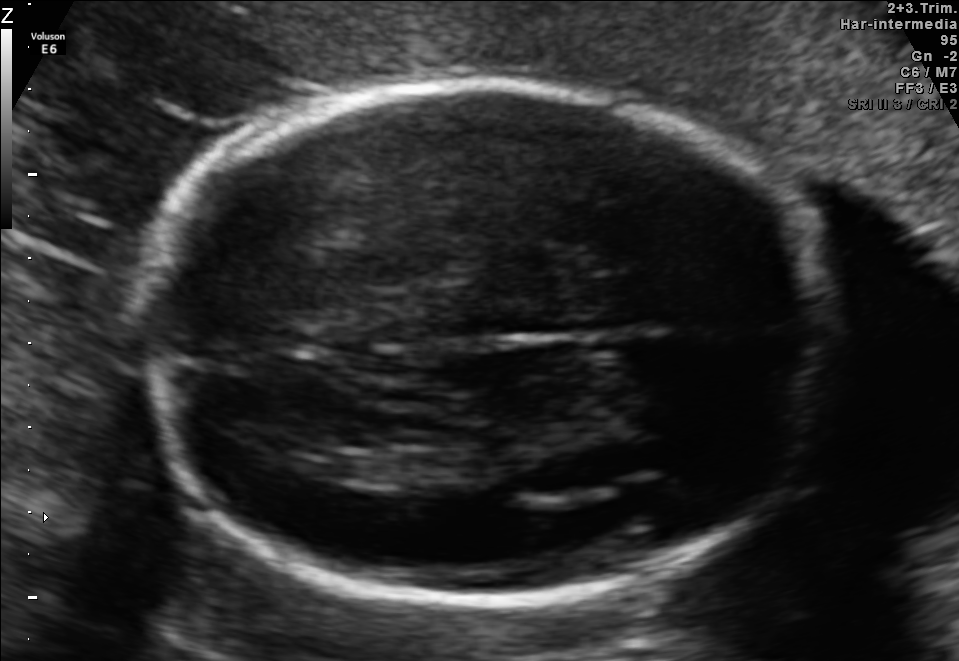
In this fetal brain, trans-thalamic plane, give bounding boxes for the head outline, cavum septum pellucidum (CSP), and lateral ventricle (LV), where visible.

Head: [139,77,828,600]
Lateral ventricle: [321,453,409,486]